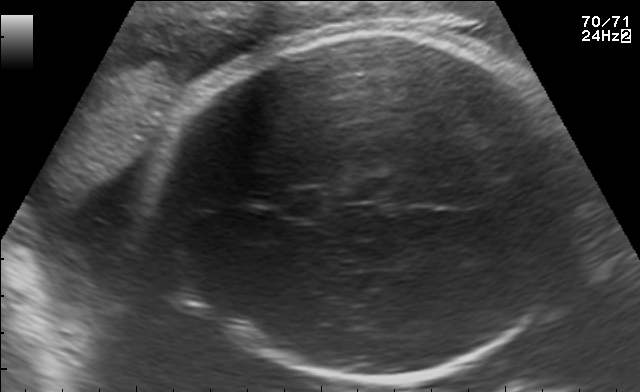
In this fetal brain, trans-thalamic plane, give the bounding box of the fetal head.

[153,30,588,375]